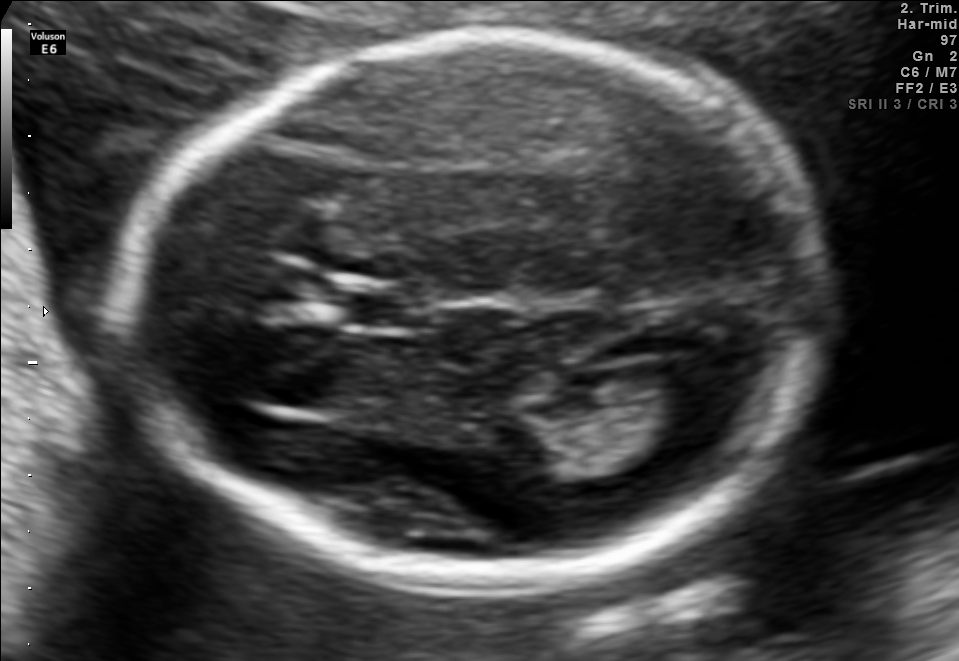
In this fetal brain, trans-ventricular plane, give bounding boxes for the head outline, cavum septum pellucidum (CSP), and lateral ventricle (LV), where visible.

Head: [131,22,840,589]
CSP: [349,291,428,329]